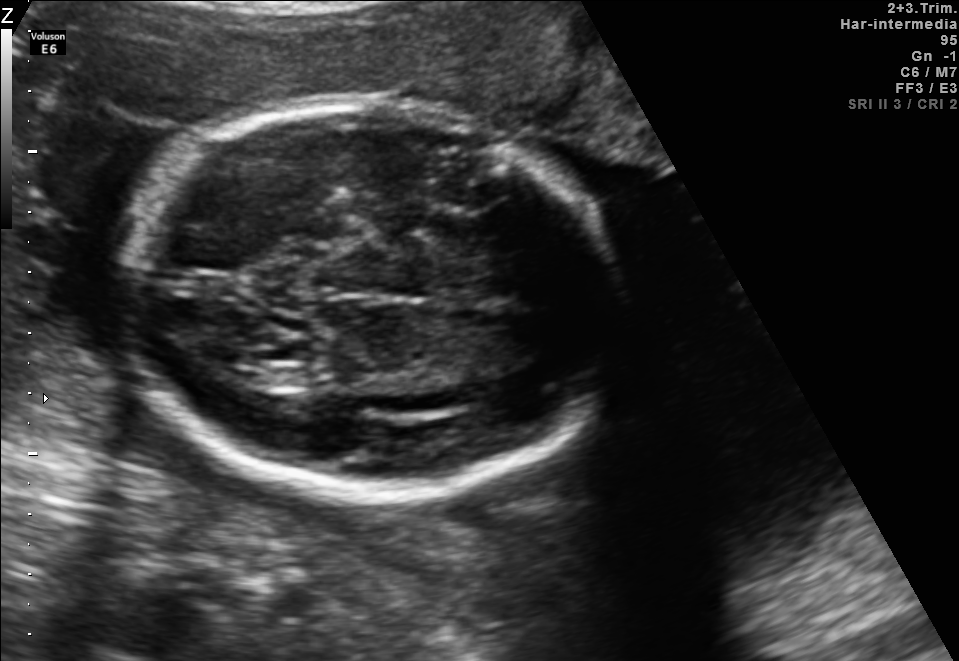
In this fetal brain, trans-thalamic plane, give the bounding box of the lateral ventricle.

[228,358,277,389]